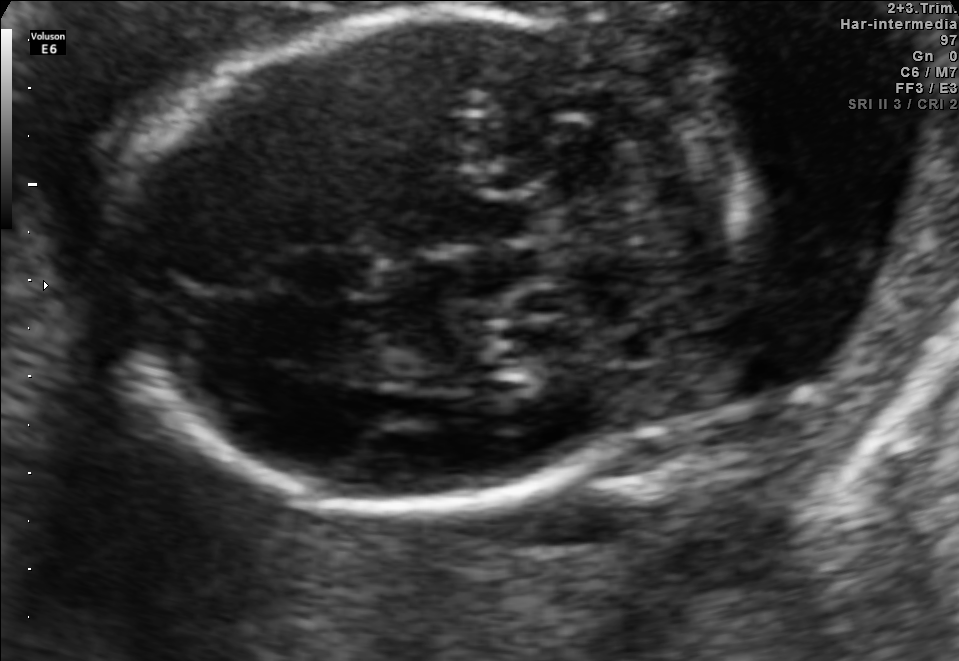
Fetal brain, trans-cerebellum plane. Locate the fetal head and, if visible, the cavum septum pellucidum (CSP) and lateral ventricle (LV). Give bounding boxes as [x1,y1,x2,y2].

Head: [108,9,753,506]
CSP: [289,245,380,300]